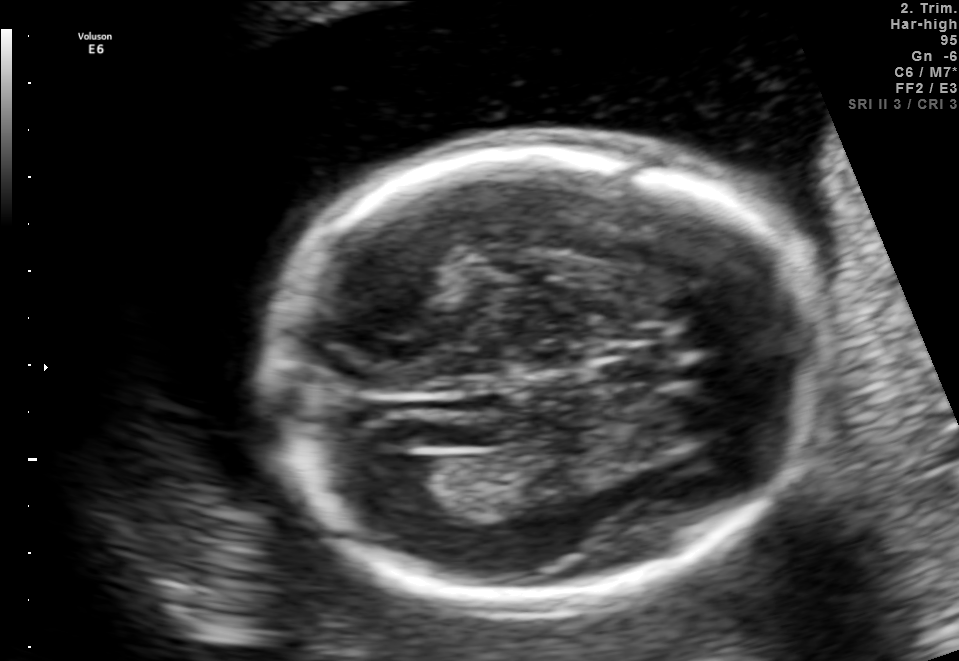
Fetal brain, trans-ventricular plane. Where is the lateral ventricle?

Lateral ventricle bounding box: [374,457,445,511]